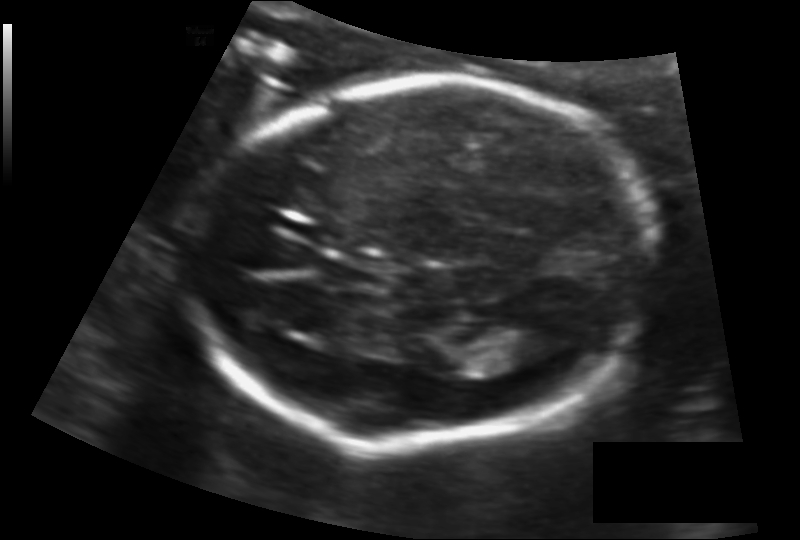
Fetal head ultrasound. Image width: 100.0 mm. Locate the fetal head and, if visible, the cavum septum pellucidum (CSP) and lateral ventricle (LV). Give bounding boxes as [x1,y1,x2,y2].

Head: [188,83,654,446]